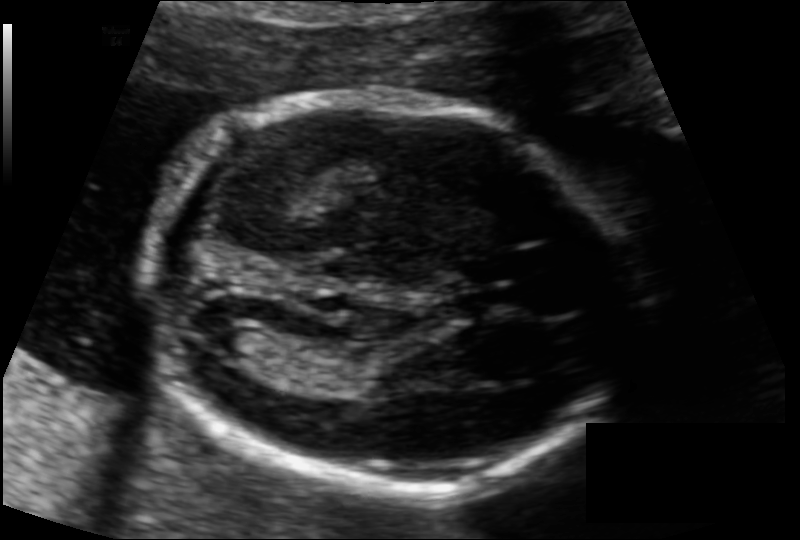
Fetal head ultrasound. Image width: 86.5 mm. Where is the lateral ventricle?

Lateral ventricle bounding box: [206,313,272,368]